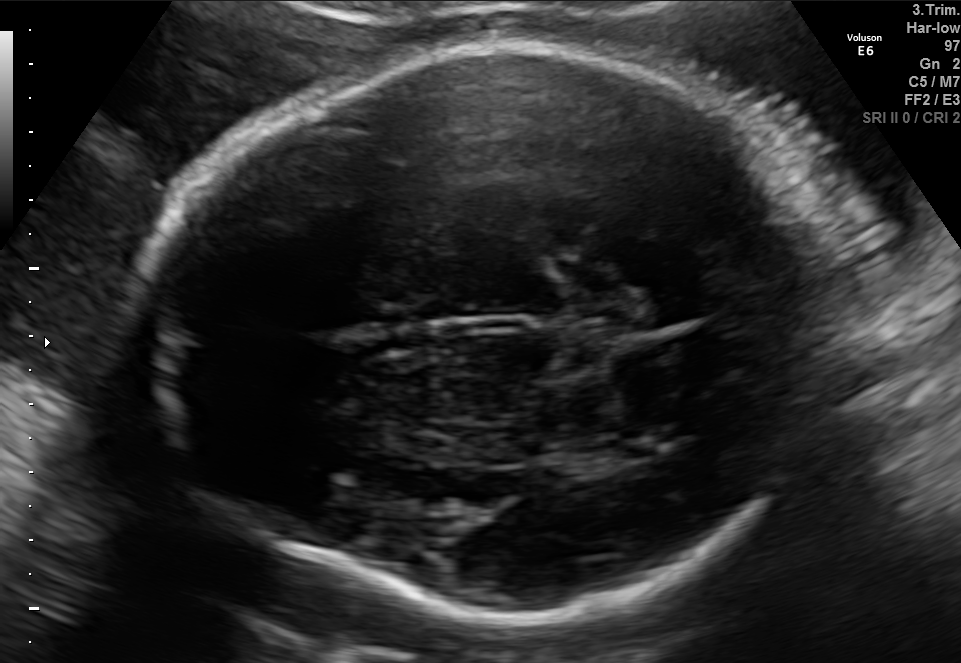
Fetal brain, trans-thalamic plane. Locate the fetal head and, if visible, the cavum septum pellucidum (CSP) and lateral ventricle (LV). Give bounding boxes as [x1,y1,x2,y2].

Head: [137,42,852,621]